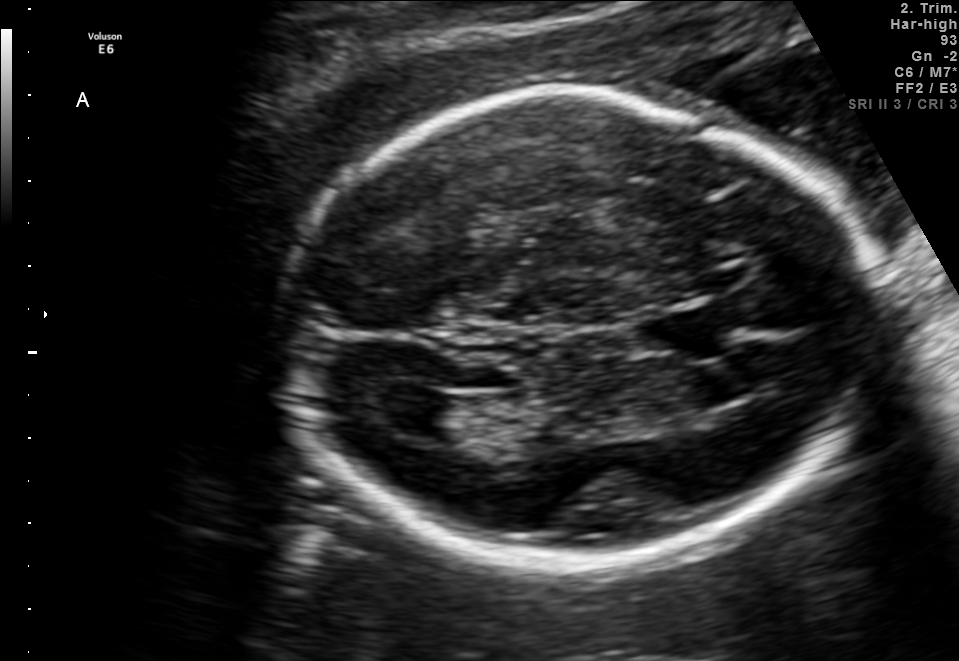
Fetal brain, trans-ventricular plane. Locate the fetal head.

Head: [271,82,896,581]